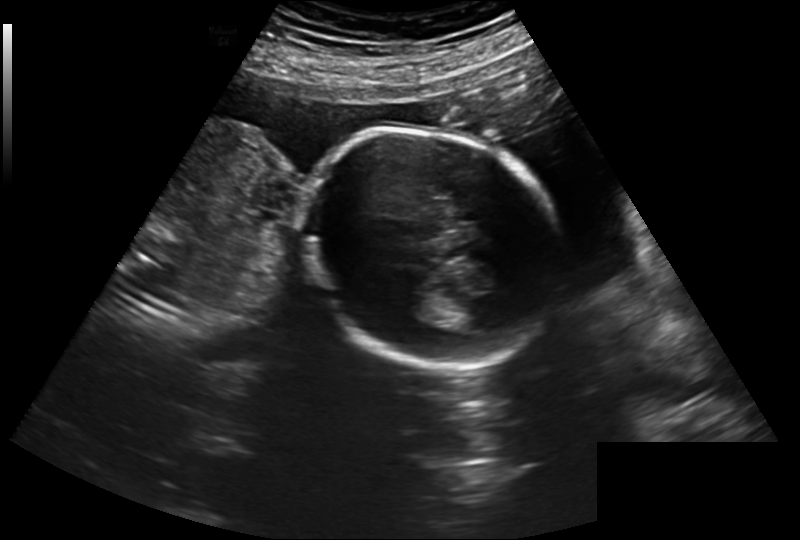
Fetal head ultrasound. Image width: 207.9 mm. Give [x1,y1,x2,y2] bounding boxes for each visible structure among: fetal head, CSP, LV.

Head: [301,128,557,368]